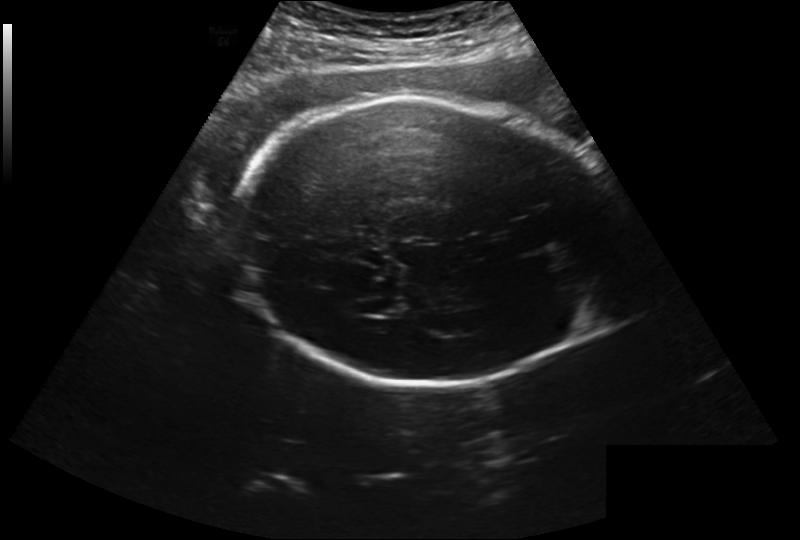
Fetal head ultrasound. Image width: 208.3 mm. Where is the fetal head?

Head bounding box: [233,97,614,387]